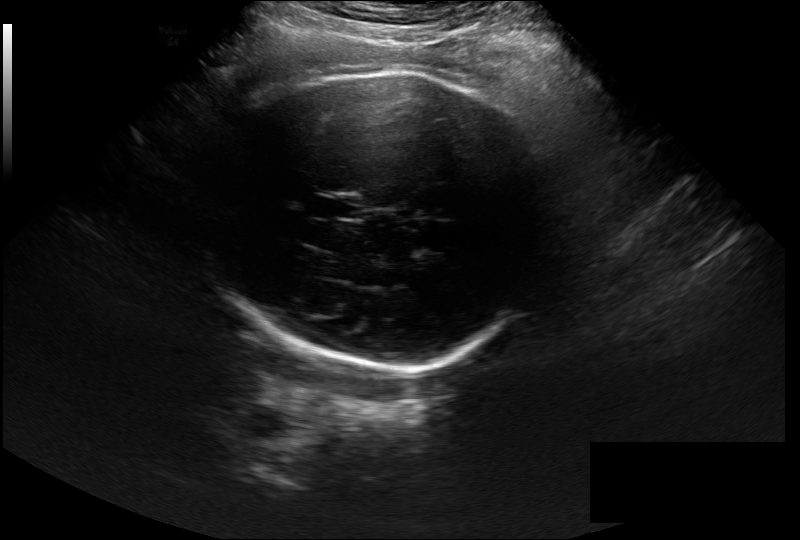
Fetal head ultrasound. Image width: 237.6 mm. Locate the cavum septum pellucidum.

CSP: [317,192,363,221]